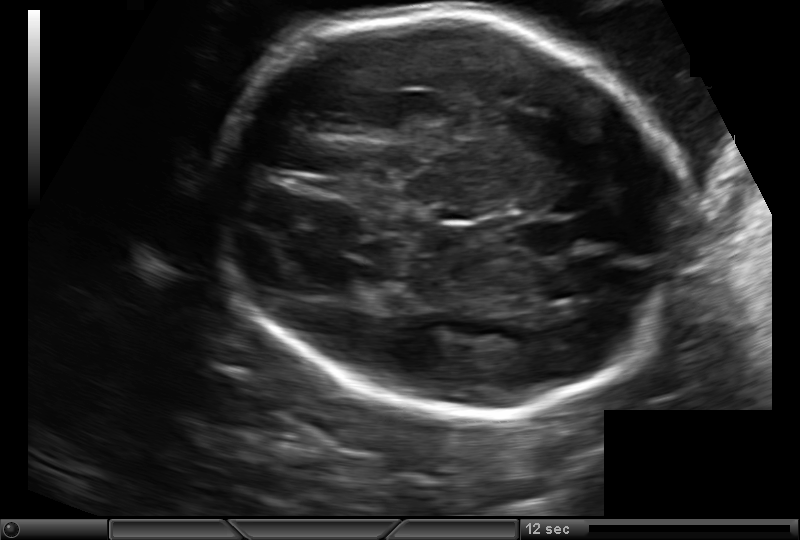
Fetal head ultrasound. Image width: 137.2 mm. Locate the fetal head.

Head: [216,14,689,415]